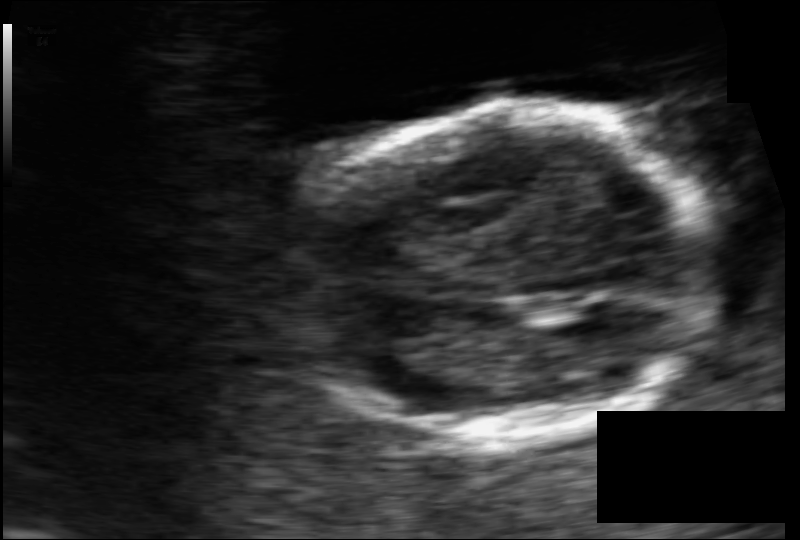
Estimate the fetal head circumference from this 2D ultrasound.

Head circumference: 103.9 mm (image width 67.0 mm).